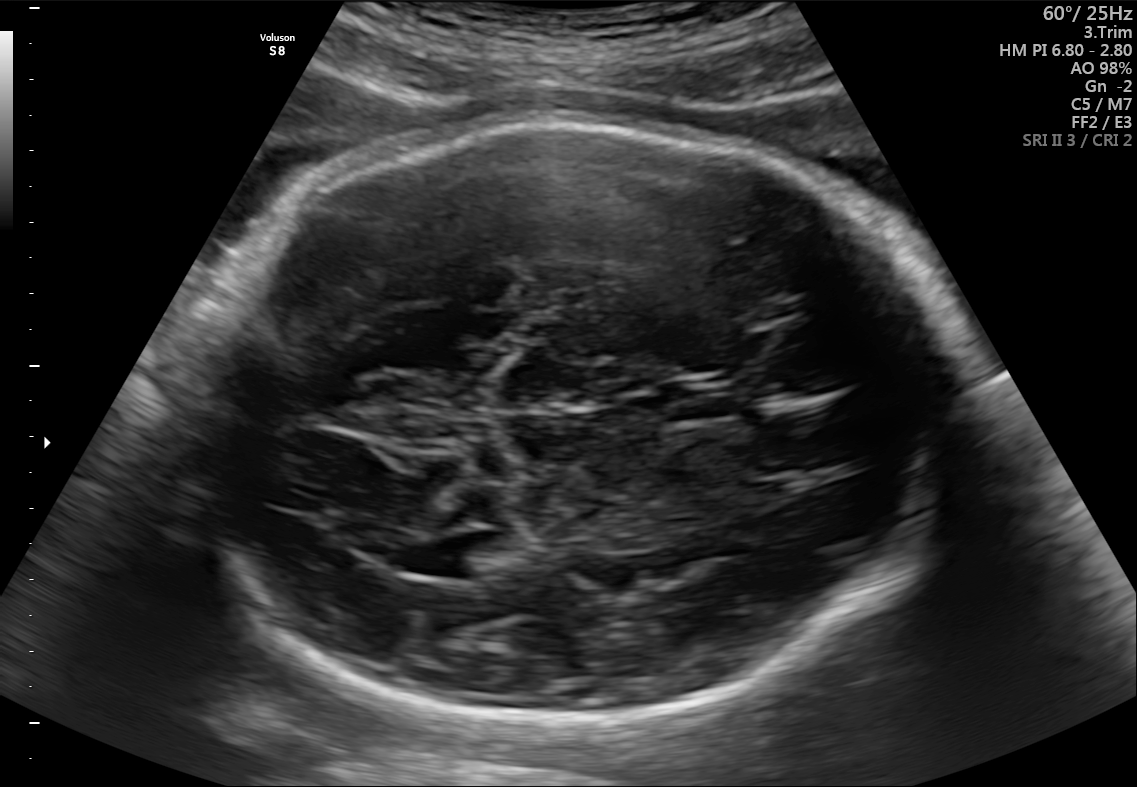
In this fetal brain, trans-ventricular plane, give bounding boxes for the head outline, cavum septum pellucidum (CSP), and lateral ventricle (LV), where visible.

Head: [179,111,965,729]